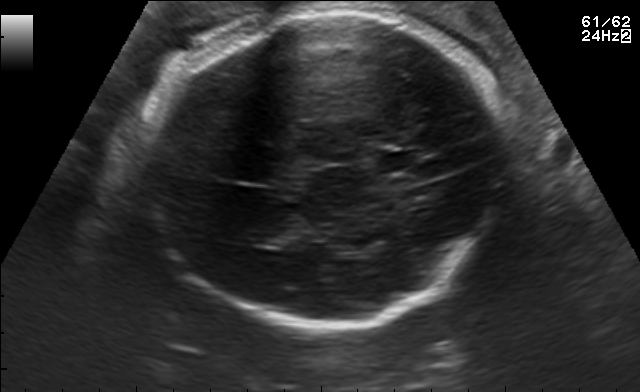
In this fetal brain, trans-thalamic plane, give bounding boxes for the head outline, cavum septum pellucidum (CSP), and lateral ventricle (LV), where visible.

Head: [137,12,505,326]
CSP: [375,149,417,174]